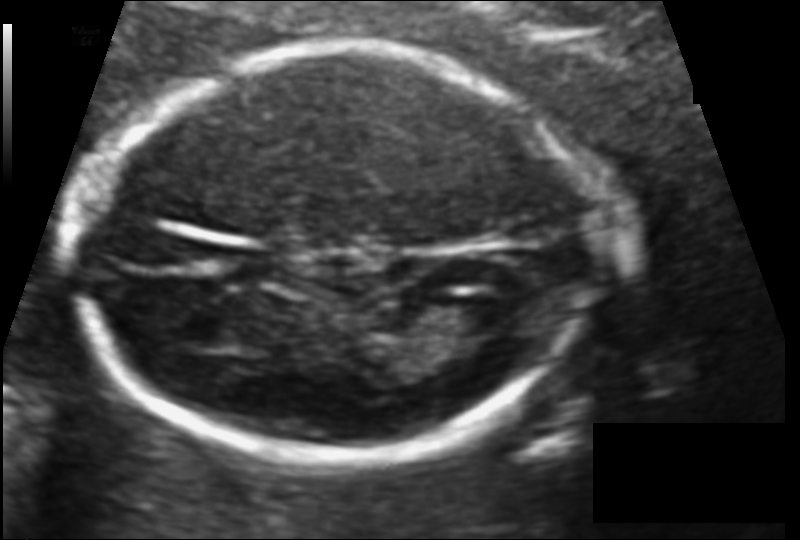
What is the fetal head circumference? Image width is 81.3 mm.

151.8 mm